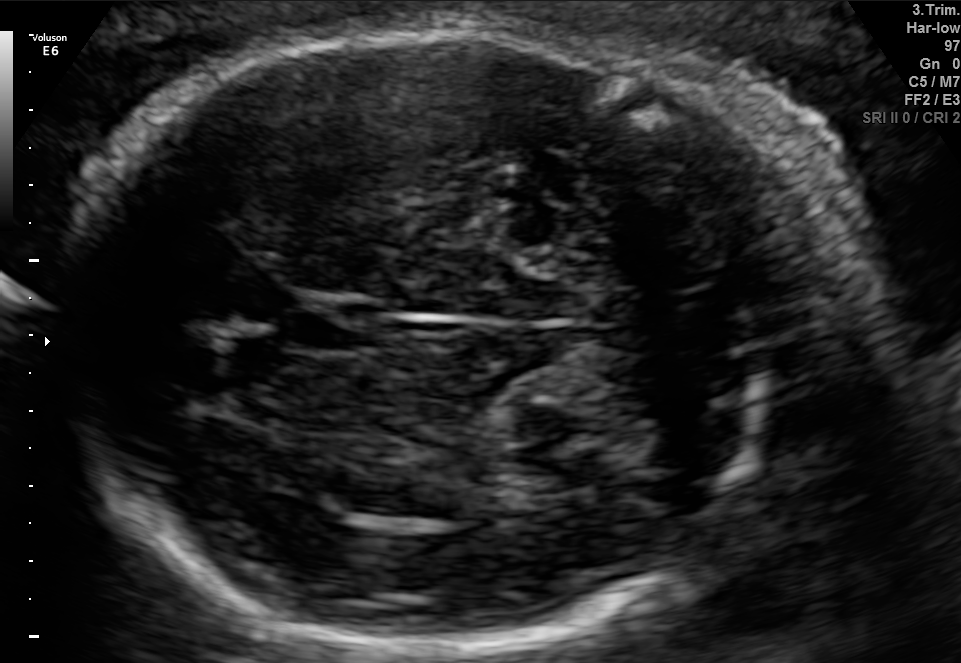
Fetal brain, trans-cerebellum plane. Locate the fetal head and, if visible, the cavum septum pellucidum (CSP) and lateral ventricle (LV). Give bounding boxes as [x1,y1,x2,y2].

Head: [61,26,816,643]
CSP: [279,290,371,354]